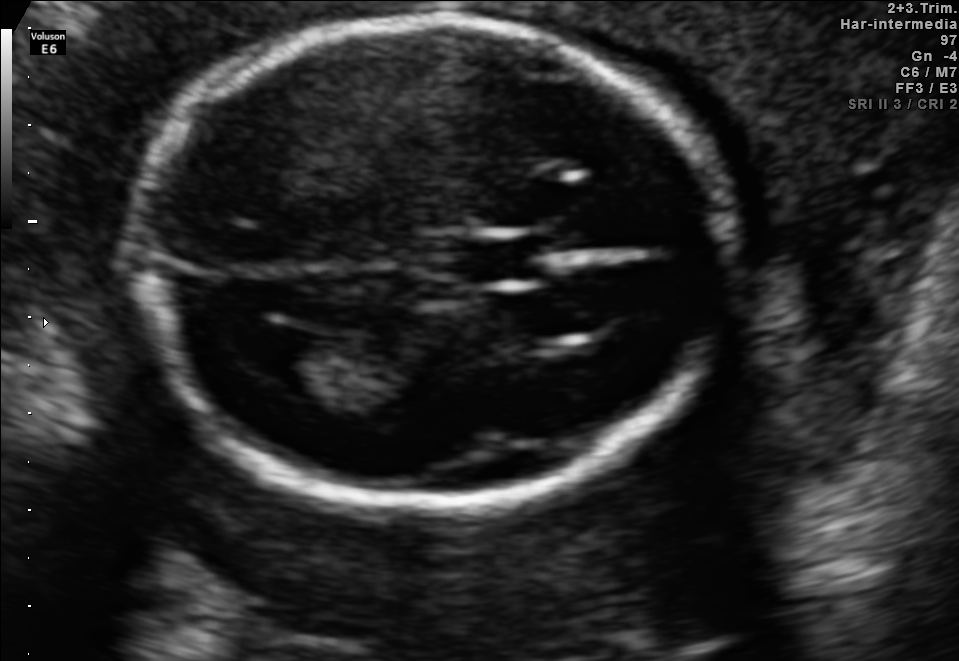
Fetal brain, trans-ventricular plane. Locate the cavum septum pellucidum.

CSP: [442,239,561,282]